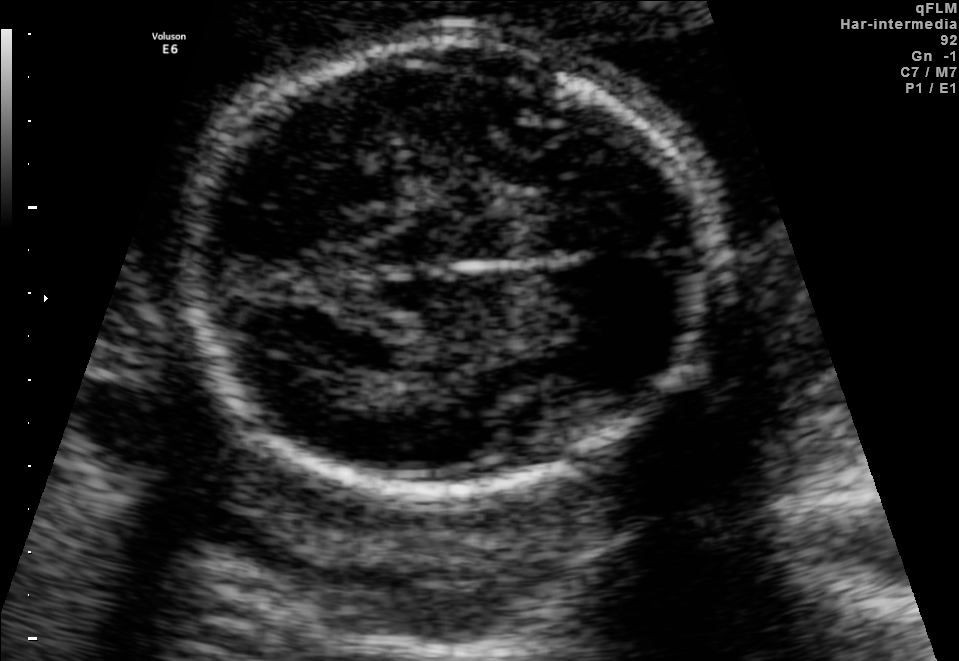
In this fetal brain, trans-thalamic plane, give the bounding box of the fetal head.

[181,44,714,489]